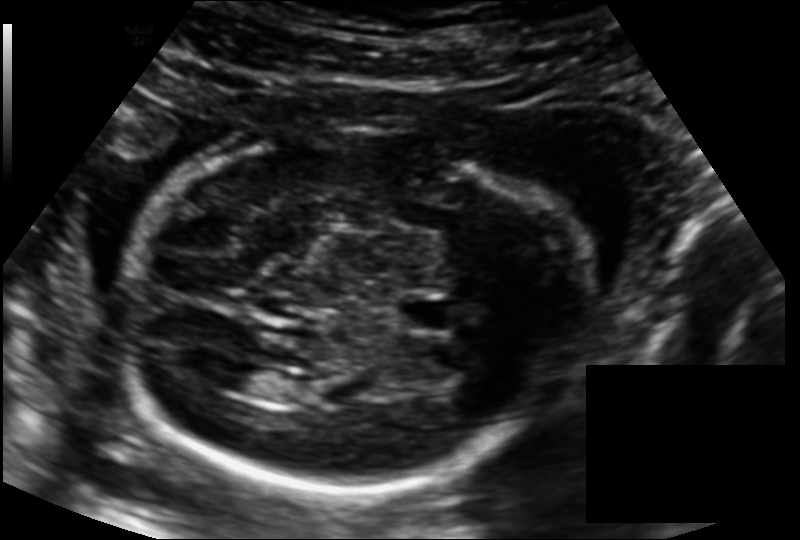
In this fetal head ultrasound, give bounding boxes for the head outline, cavum septum pellucidum (CSP), and lateral ventricle (LV), where visible. Image width: 111.3 mm.

Head: [118,125,588,489]
CSP: [400,298,453,331]
Lateral ventricle: [215,360,271,398]